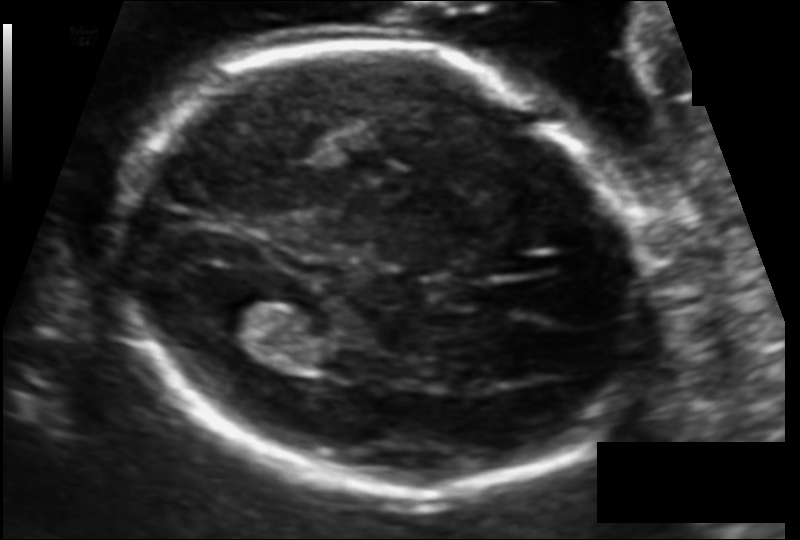
In this fetal head ultrasound, give bounding boxes for the head outline, cavum septum pellucidum (CSP), and lateral ventricle (LV), where visible. Image width: 92.8 mm.

Head: [113,44,652,493]
Lateral ventricle: [199,274,292,351]